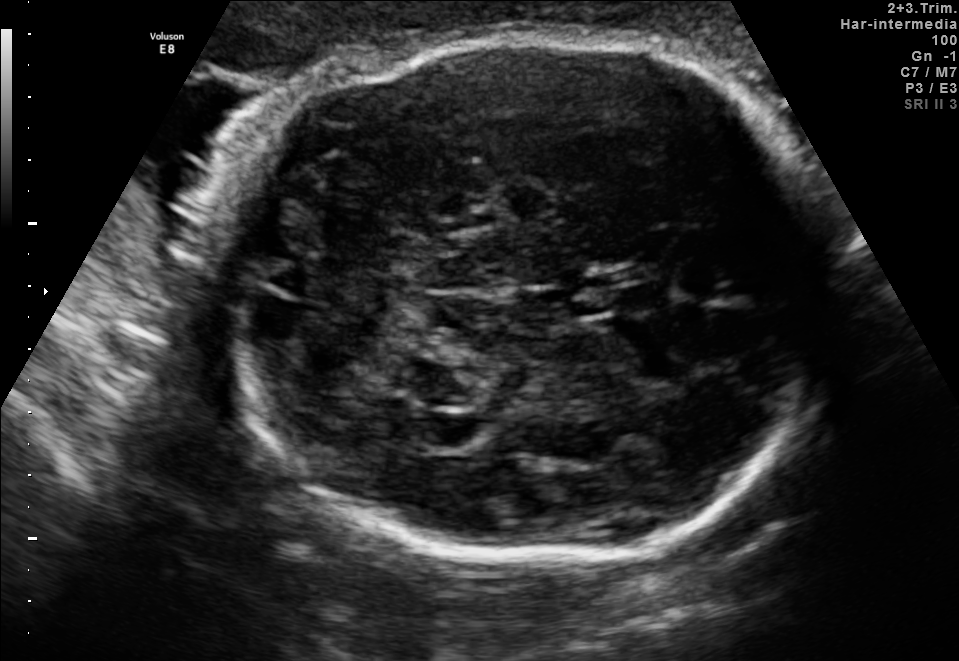
In this fetal brain, trans-cerebellum plane, give the bounding box of the fetal head.

[231,37,834,568]